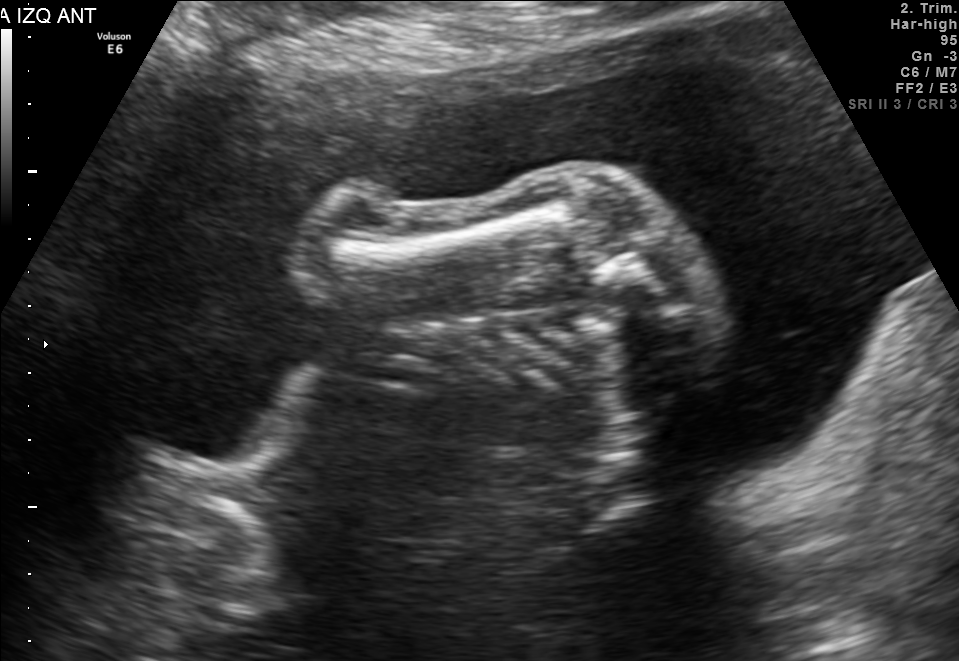
Identify the standard plane in this ultrasound image: fetal abdomen, fetal brain, fetal femur, fetal thorax, maternal cervix, or other. If it's fetal brain and one of the three standard brain planes (trans-thalamic, trans-cerebellum, trans-ventricular), name which.

Other